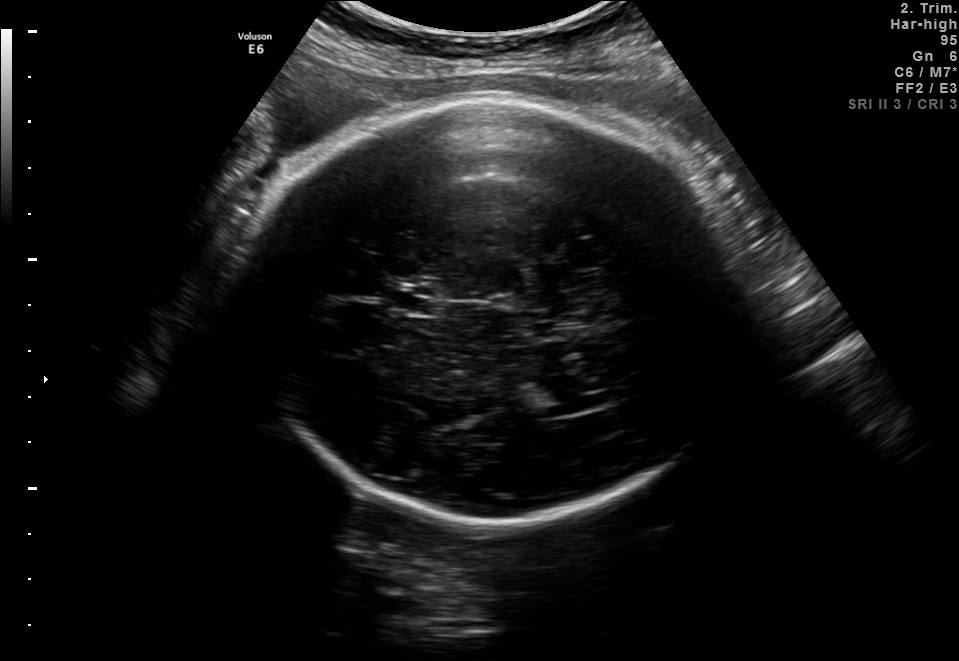
Fetal brain, trans-ventricular plane. Give [x1,y1,x2,y2] bounding boxes for each visible structure among: fetal head, CSP, LV.

Head: [234,91,751,526]
CSP: [381,287,442,314]
Lateral ventricle: [527,373,595,419]